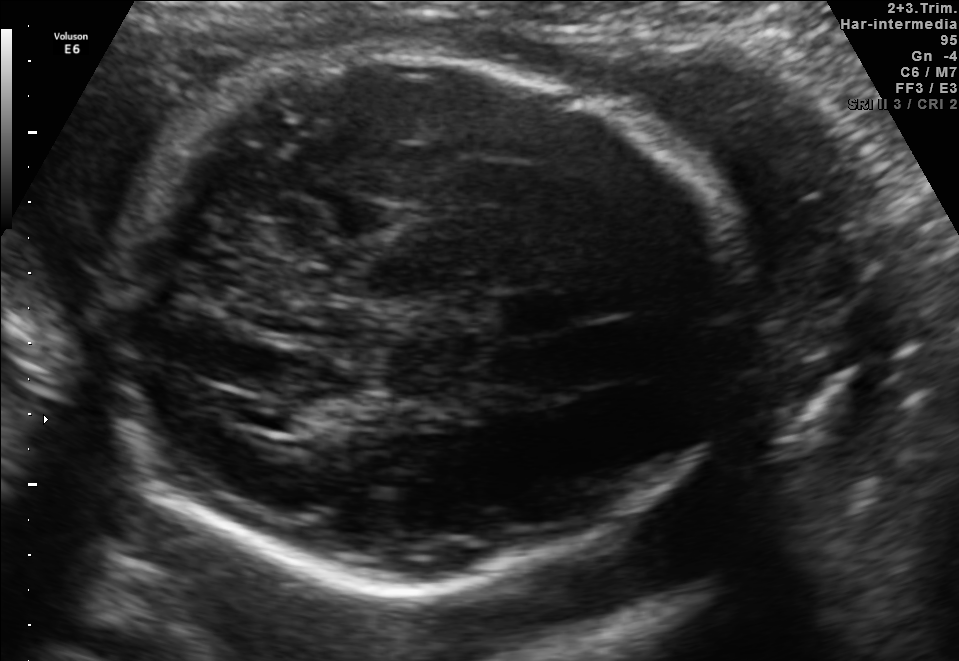
Fetal brain, trans-thalamic plane. Locate the fetal head.

Head: [113,52,734,591]